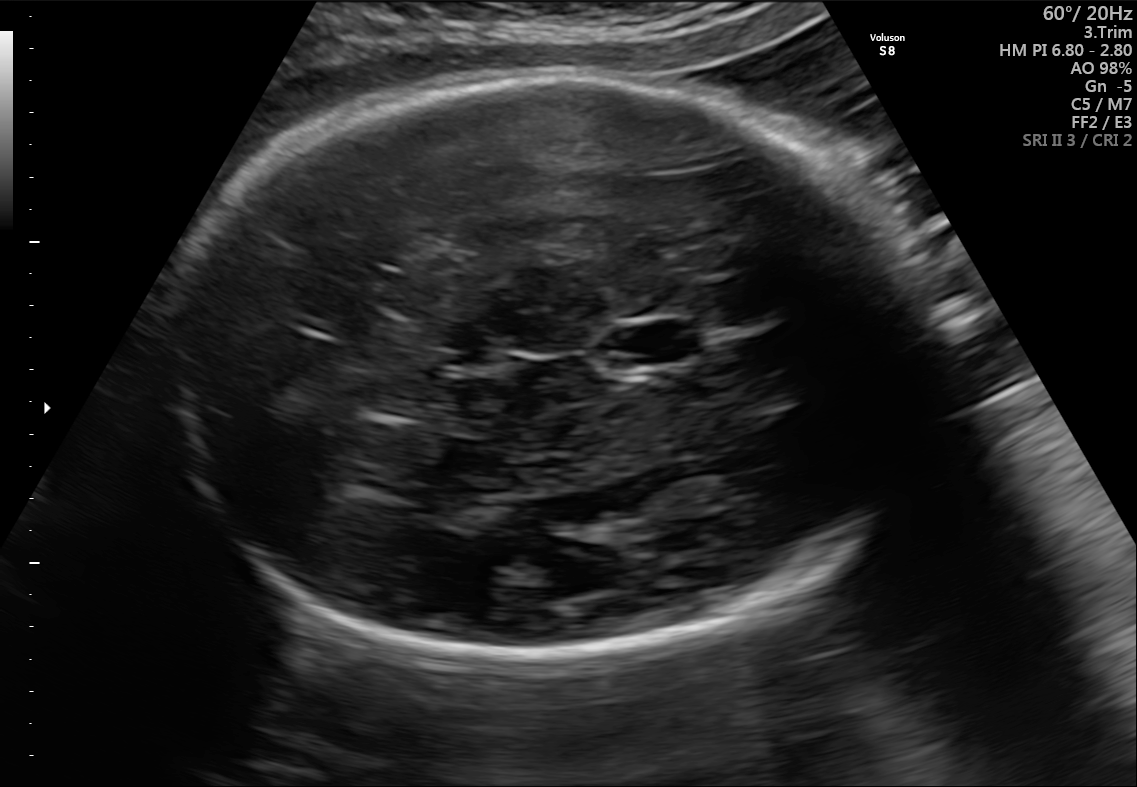
In this fetal brain, trans-thalamic plane, give the bounding box of the cavum septum pellucidum.

[609,317,702,369]